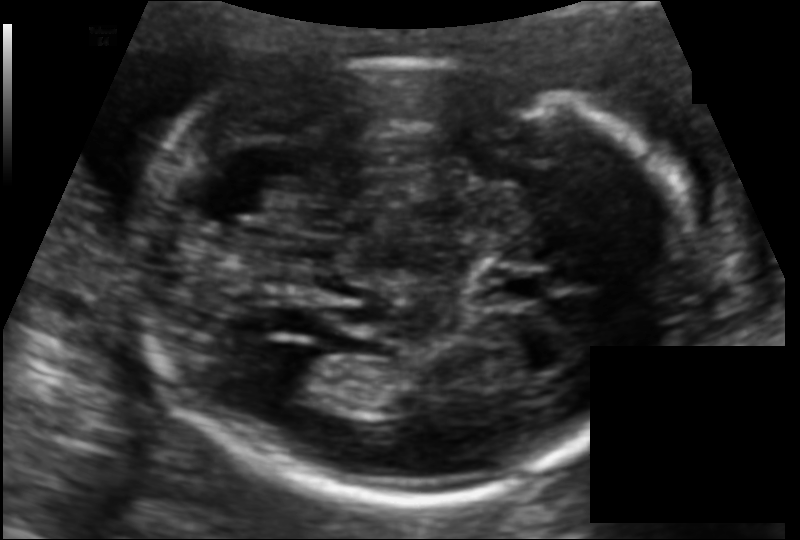
Fetal head ultrasound. Image width: 91.9 mm. Where is the fetal head?

Head bounding box: [137,60,687,500]